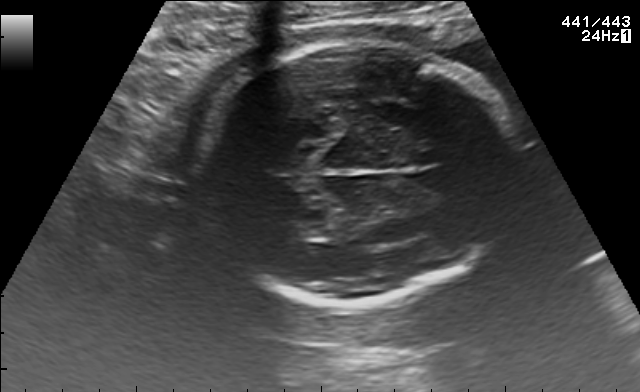
Fetal brain, trans-thalamic plane. Give [x1,y1,x2,y2] bounding boxes for each visible structure among: fetal head, CSP, LV.

Head: [195,42,513,305]